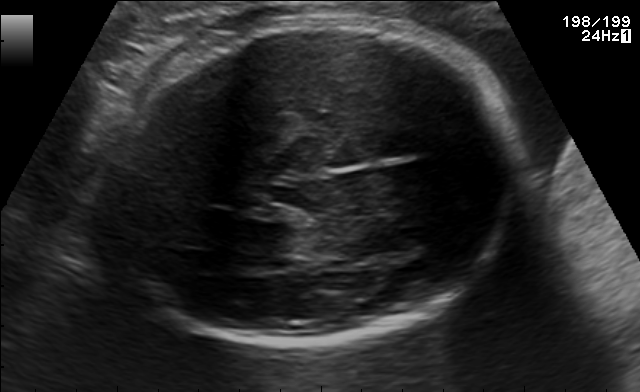
In this fetal brain, trans-thalamic plane, give bounding boxes for the head outline, cavum septum pellucidum (CSP), and lateral ventricle (LV), where visible.

Head: [106,17,517,346]